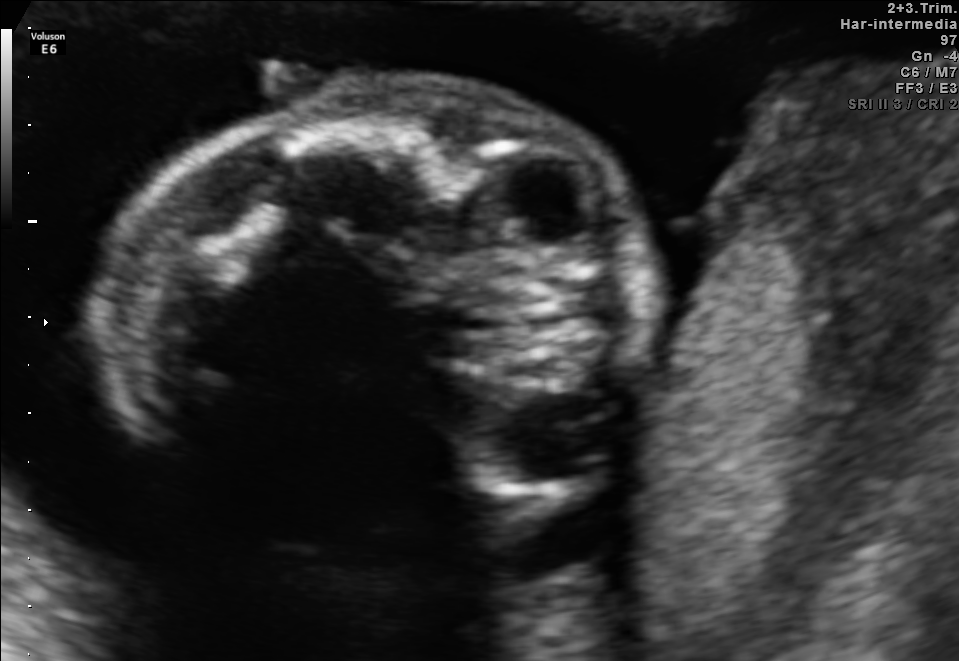
Identify the standard plane in this ultrasound image: fetal abdomen, fetal brain, fetal femur, fetal thorax, maternal cervix, or other. If it's fetal brain and one of the three standard brain planes (trans-thalamic, trans-cerebellum, trans-ventricular), name which.

Other